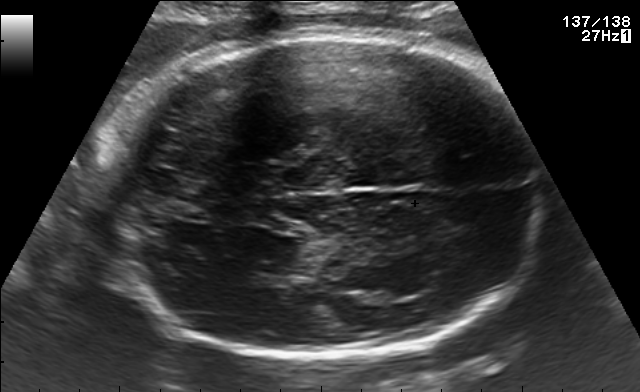
Fetal brain, trans-thalamic plane. Locate the fetal head.

Head: [97,34,543,361]